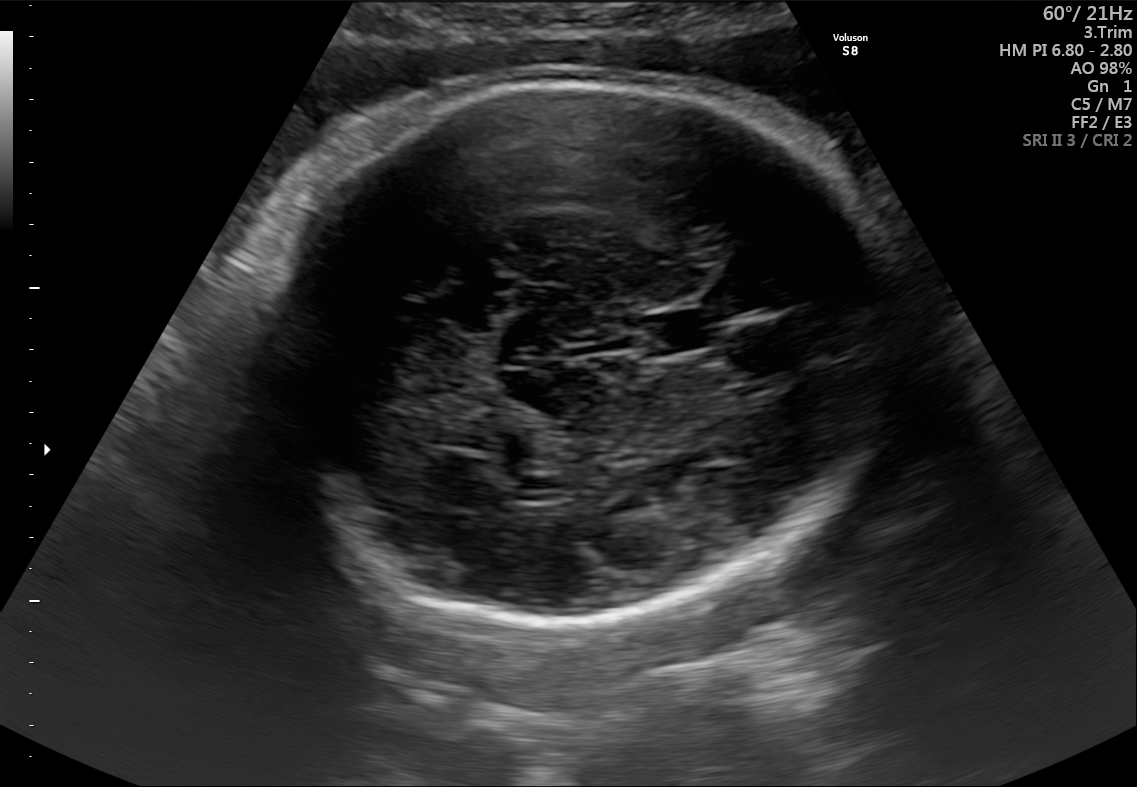
Fetal brain, trans-thalamic plane. Give [x1,y1,x2,y2] bounding boxes for each visible structure among: fetal head, CSP, LV.

Head: [263,75,916,614]
CSP: [641,302,731,359]